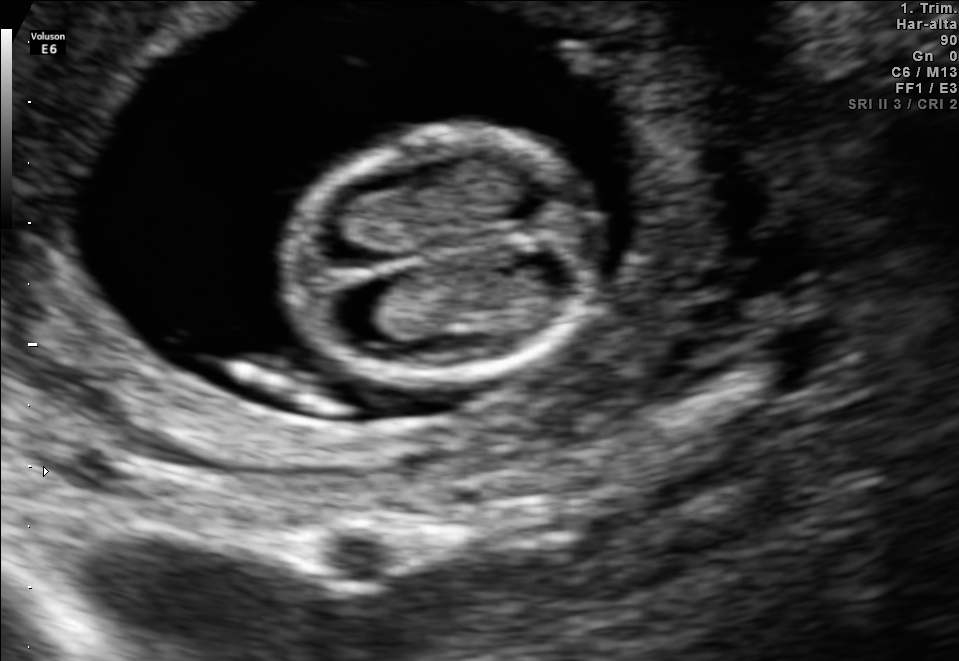
Classify this ultrasound image as one of these — fetal abdomen, fetal brain, fetal femur, fetal thorax, maternal cervix, or other. If it's fetal brain and one of the three standard brain planes (trans-thalamic, trans-cerebellum, trans-ventricular), name which.

Fetal brain